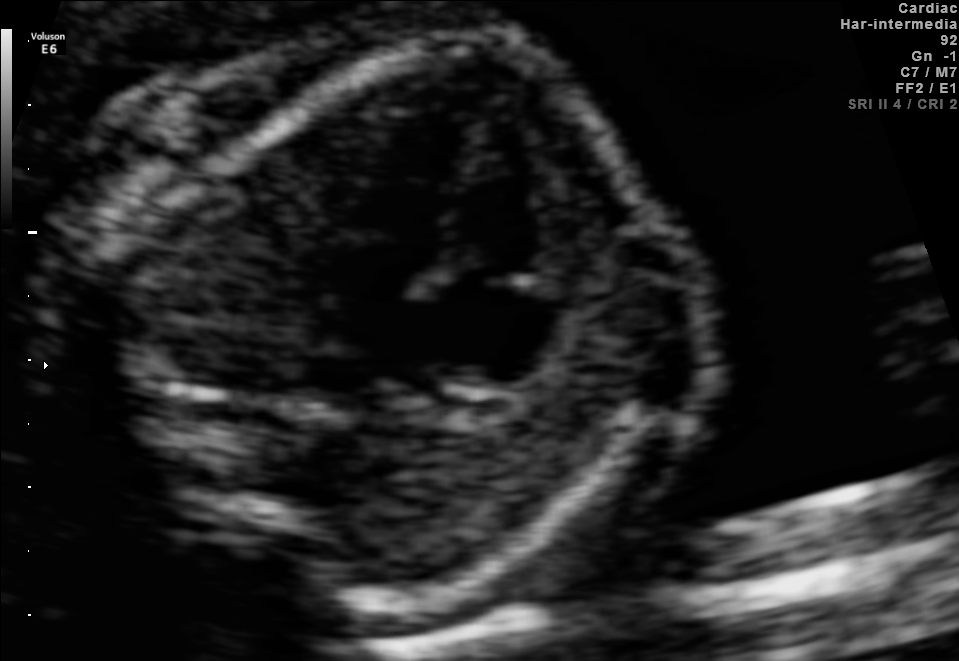
This is a 2D ultrasound frame. Does it show fetal abdomen, fetal brain, fetal femur, fetal thorax, maternal cervix, or other? If it's fetal brain and one of the three standard brain planes (trans-thalamic, trans-cerebellum, trans-ventricular), name which.

Fetal thorax